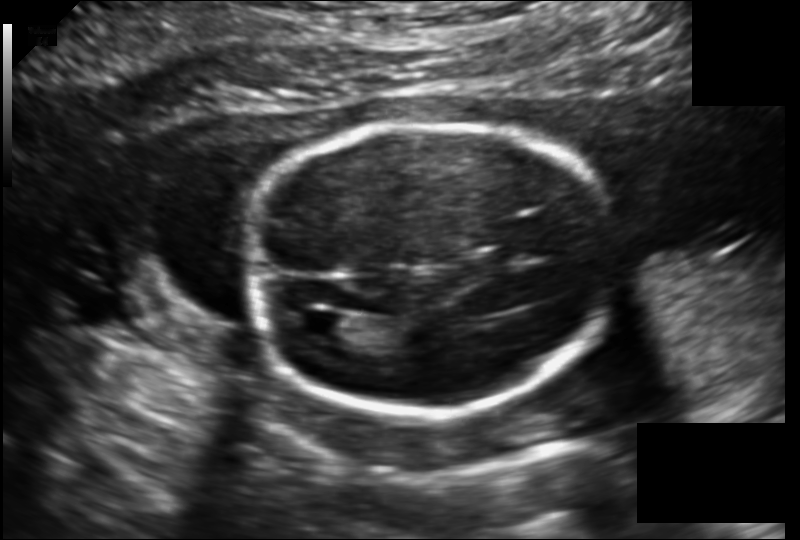
Fetal head ultrasound. Image width: 119.0 mm. Where is the lateral ventricle?

Lateral ventricle bounding box: [297,308,351,344]